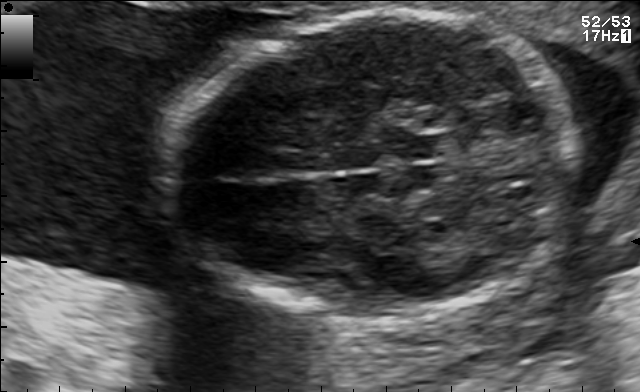
In this fetal brain, trans-thalamic plane, give bounding boxes for the head outline, cavum septum pellucidum (CSP), and lateral ventricle (LV), where visible.

Head: [166,11,578,321]